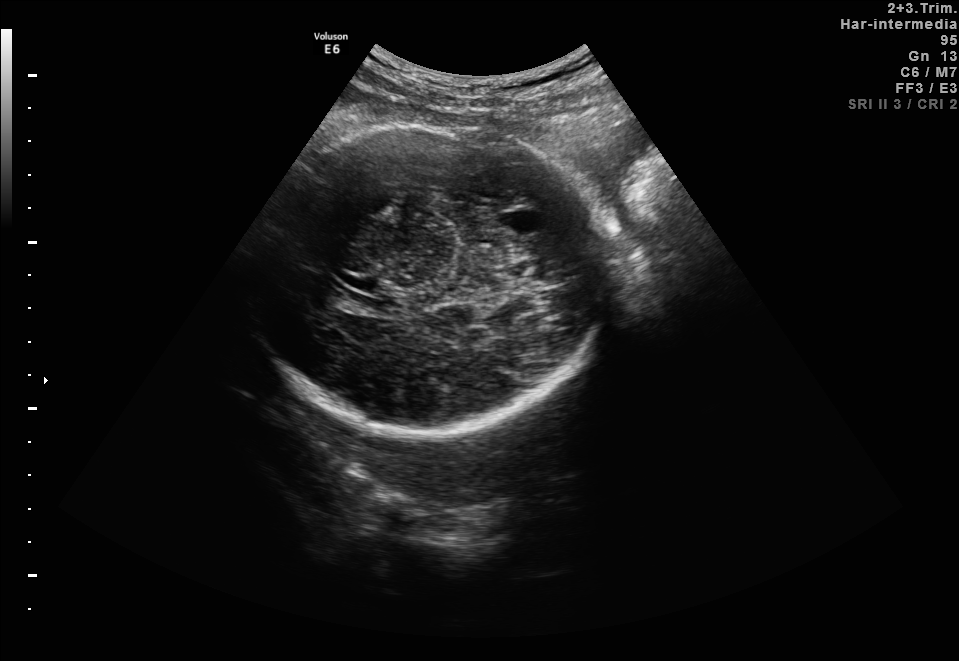
Fetal brain, trans-thalamic plane. Locate the fetal head and, if visible, the cavum septum pellucidum (CSP) and lateral ventricle (LV). Give bounding boxes as [x1,y1,x2,y2].

Head: [246,125,603,436]